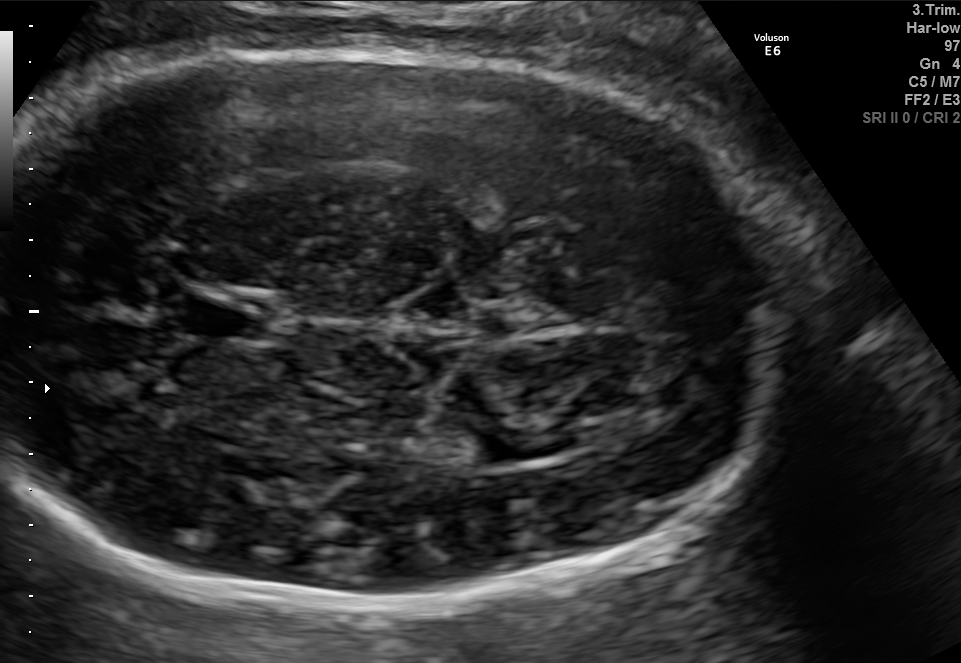
In this fetal brain, trans-thalamic plane, give the bounding box of the cavum septum pellucidum.

[183,296,270,337]